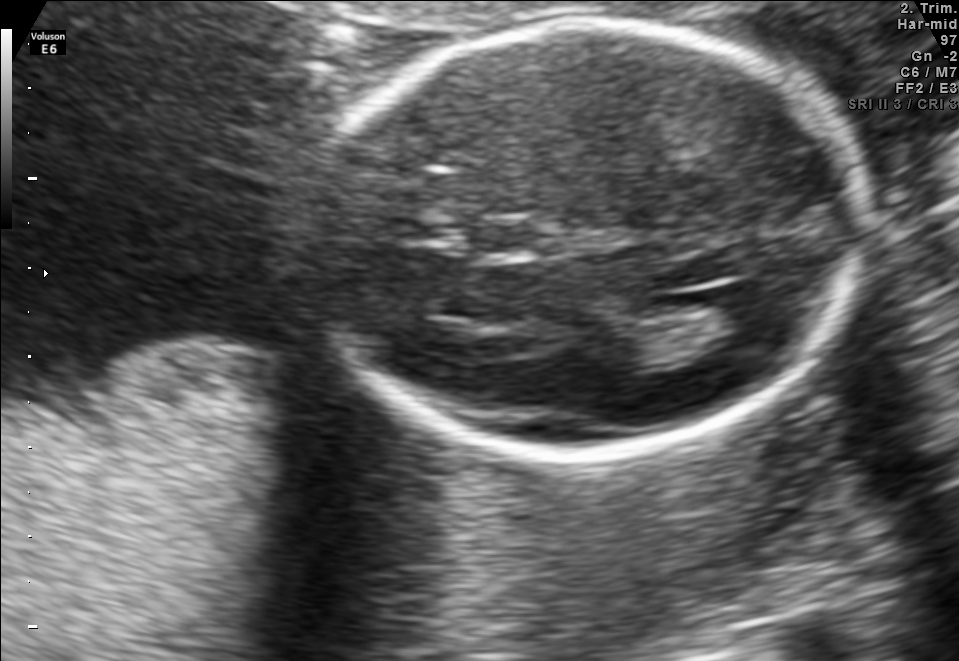
Fetal brain, trans-ventricular plane. Locate the fetal head and, if visible, the cavum septum pellucidum (CSP) and lateral ventricle (LV). Give bounding boxes as [x1,y1,x2,y2].

Head: [305,15,874,462]
CSP: [473,217,536,261]
Lateral ventricle: [706,272,791,346]